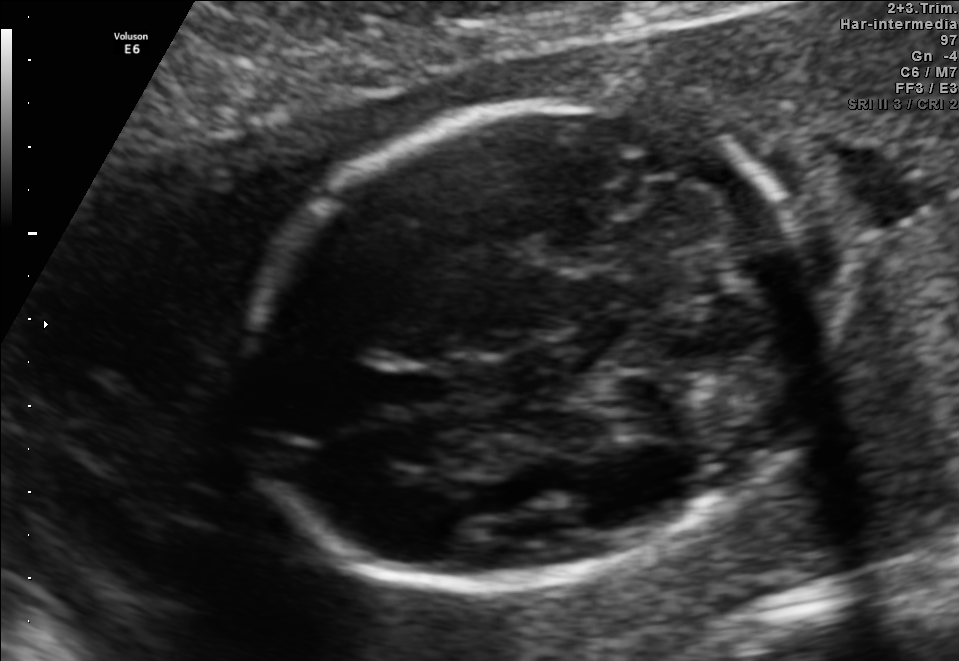
In this fetal brain, trans-cerebellum plane, give the bounding box of the fetal head.

[247,102,826,581]